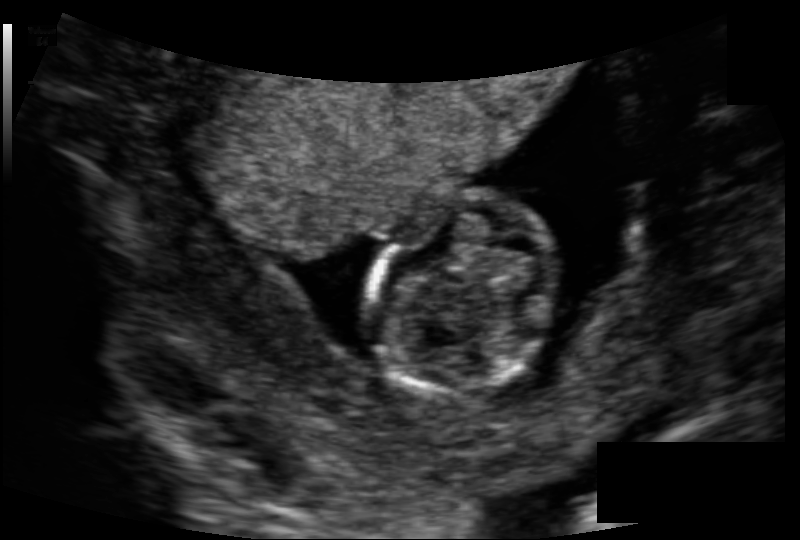
Estimate the fetal head circumference from this 2D ultrasound.

Head circumference: 75.4 mm (image width 94.4 mm).